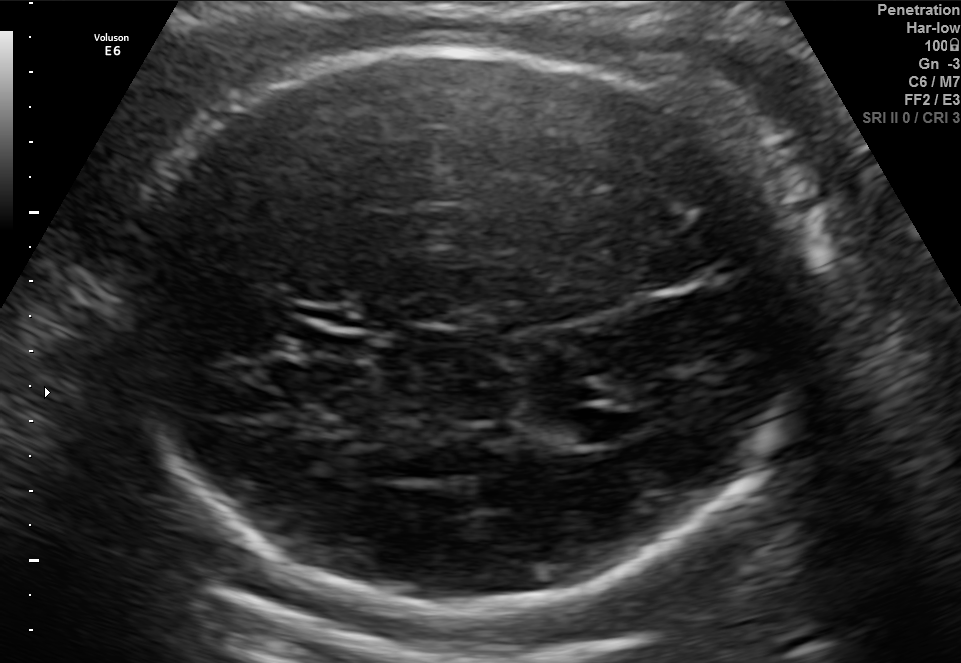
Which standard ultrasound plane is shown: fetal abdomen, fetal brain, fetal femur, fetal thorax, maternal cervix, or other? If it's fetal brain and one of the three standard brain planes (trans-thalamic, trans-cerebellum, trans-ventricular), name which.

Fetal brain (trans-ventricular plane)